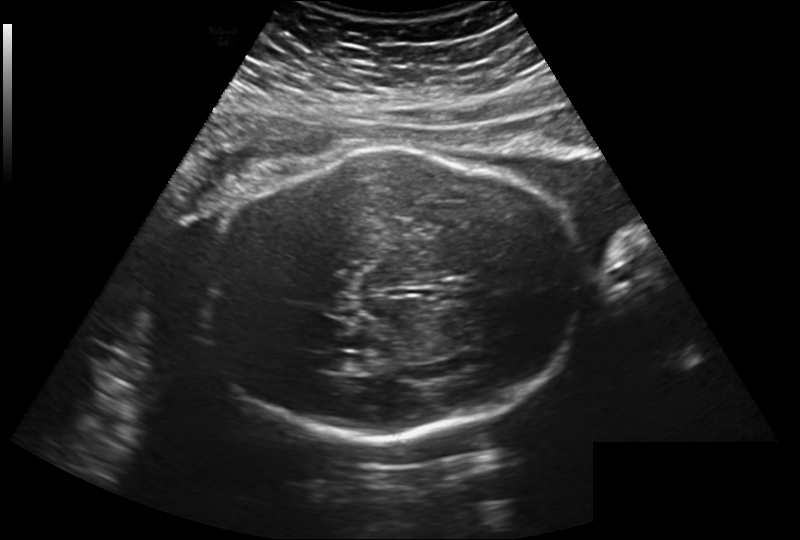
Fetal head ultrasound. Image width: 208.3 mm. Where is the lateral ventricle?

Lateral ventricle bounding box: [326,352,364,373]